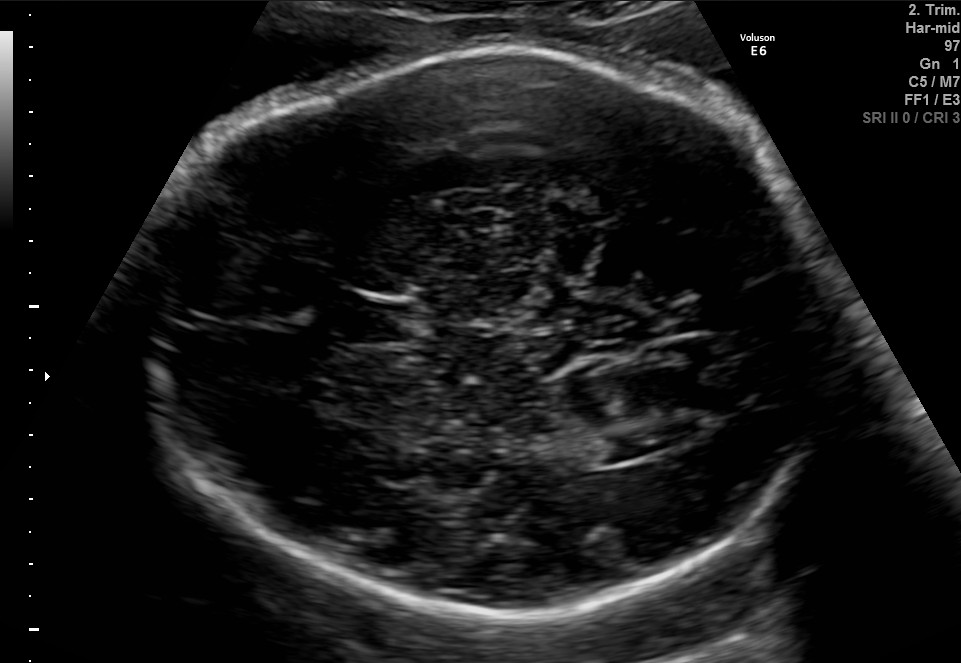
Fetal brain, trans-ventricular plane. Where is the lateral ventricle?

Lateral ventricle bounding box: [600,427,664,463]